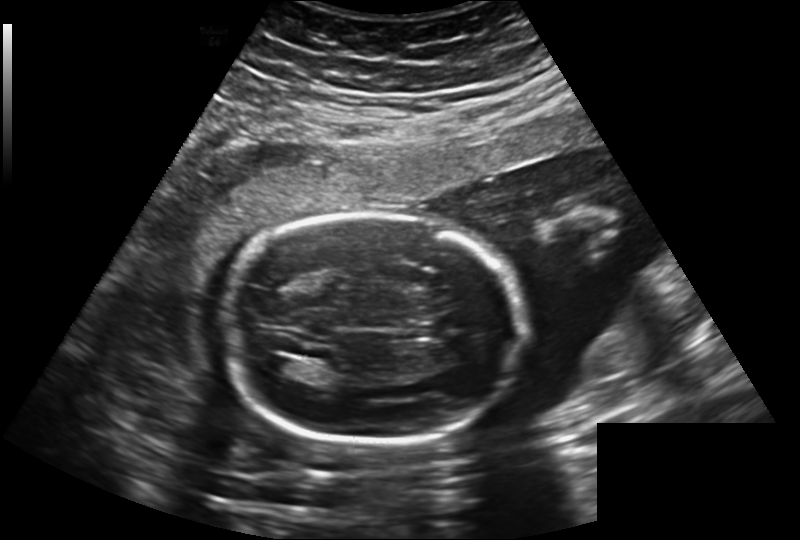
In this fetal head ultrasound, give bounding boxes for the head outline, cavum septum pellucidum (CSP), and lateral ventricle (LV), where visible. Image width: 192.6 mm.

Head: [225,214,523,447]
Lateral ventricle: [263,353,296,376]